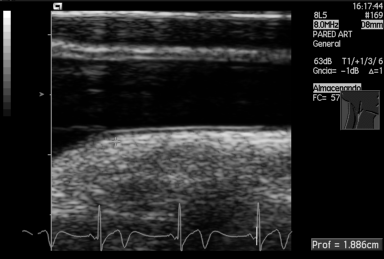
Identify the standard plane in this ultrasound image: fetal abdomen, fetal brain, fetal femur, fetal thorax, maternal cervix, or other. If it's fetal brain and one of the three standard brain planes (trans-thalamic, trans-cerebellum, trans-ventricular), name which.

Other